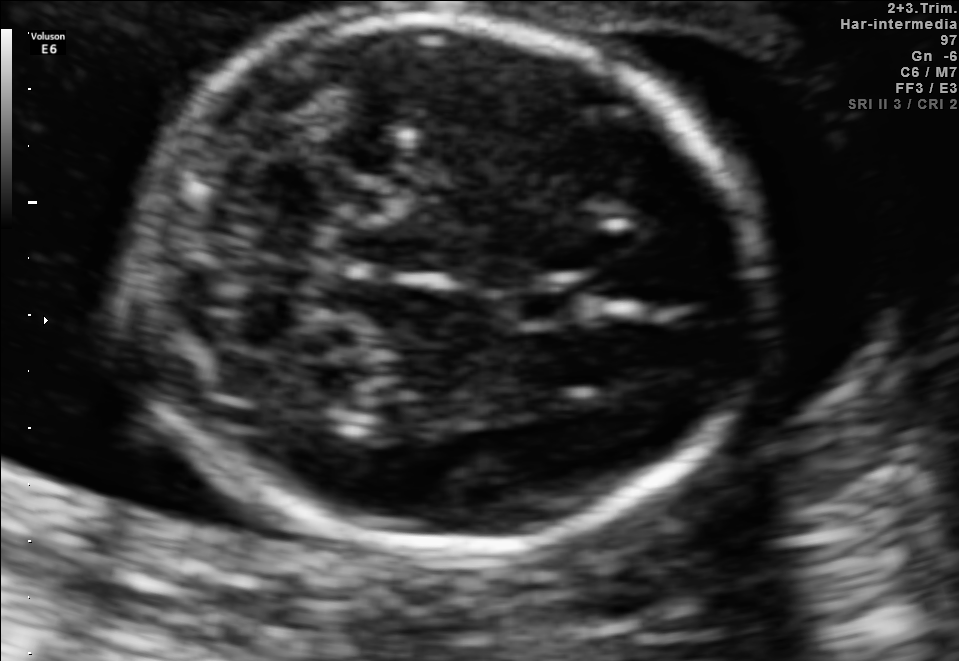
This is a 2D ultrasound frame. Does it show fetal abdomen, fetal brain, fetal femur, fetal thorax, maternal cervix, or other? If it's fetal brain and one of the three standard brain planes (trans-thalamic, trans-cerebellum, trans-ventricular), name which.

Fetal brain (trans-cerebellum plane)